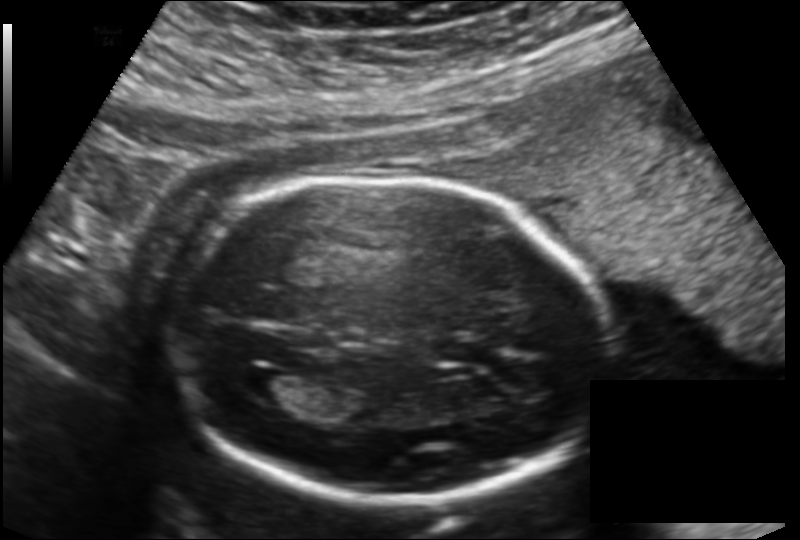
Fetal head ultrasound. Image width: 120.4 mm. Give [x1,y1,x2,y2] bounding boxes for each visible structure among: fetal head, CSP, LV.

Head: [164,176,604,502]
CSP: [435,337,488,366]
Lateral ventricle: [232,363,302,409]